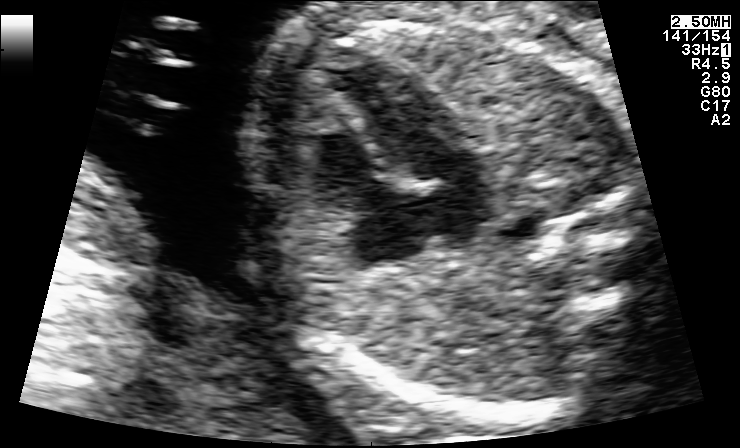
Classify this ultrasound image as one of these — fetal abdomen, fetal brain, fetal femur, fetal thorax, maternal cervix, or other. If it's fetal brain and one of the three standard brain planes (trans-thalamic, trans-cerebellum, trans-ventricular), name which.

Fetal thorax